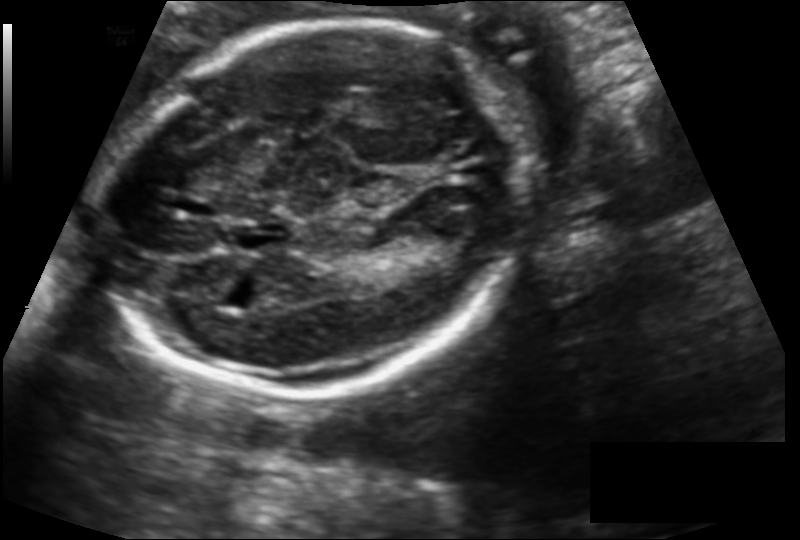
Fetal head ultrasound. Image width: 106.3 mm. Locate the fetal head and, if visible, the cavum septum pellucidum (CSP) and lateral ventricle (LV). Give bounding boxes as [x1,y1,x2,y2].

Head: [100,20,535,392]